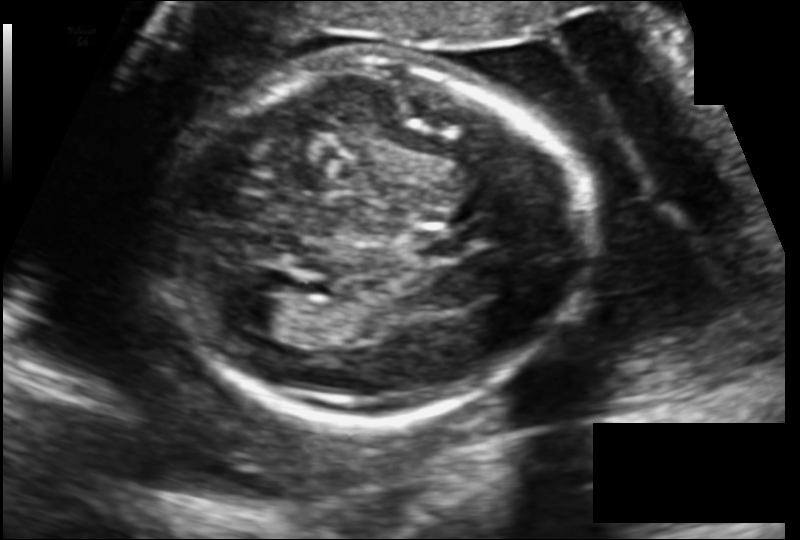
Fetal head ultrasound. Image width: 110.0 mm. Locate the fetal head and, if visible, the cavum septum pellucidum (CSP) and lateral ventricle (LV). Give bounding boxes as [x1,y1,x2,y2].

Head: [167,60,581,423]
Lateral ventricle: [224,291,290,335]